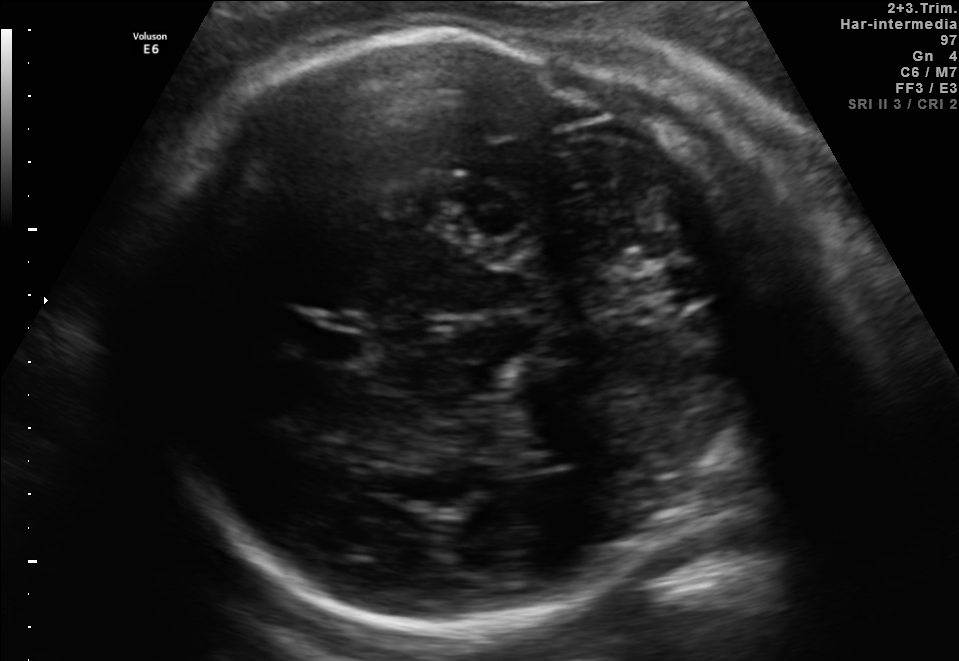
Fetal brain, trans-thalamic plane. Locate the lateral ventricle.

Lateral ventricle: [512,435,585,476]